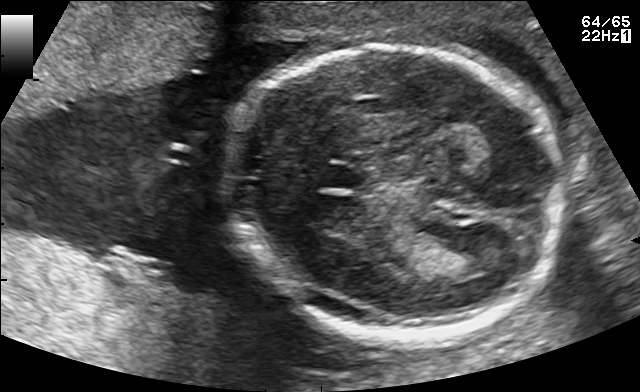
In this fetal brain, trans-thalamic plane, give bounding boxes for the head outline, cavum septum pellucidum (CSP), and lateral ventricle (LV), where visible.

Head: [229,44,559,342]
CSP: [320,164,361,189]